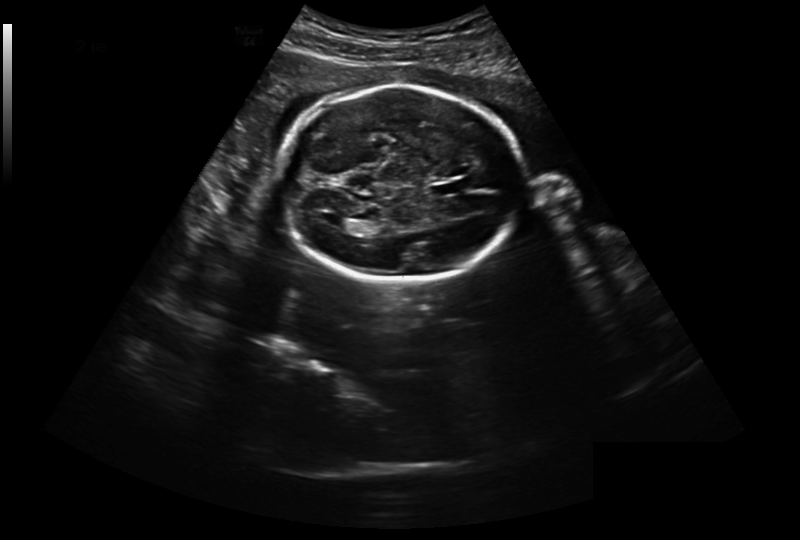
In this fetal head ultrasound, give bounding boxes for the head outline, cavum septum pellucidum (CSP), and lateral ventricle (LV), where visible. Image width: 241.1 mm.

Head: [279,86,525,281]
CSP: [431,178,466,198]
Lateral ventricle: [324,212,351,233]